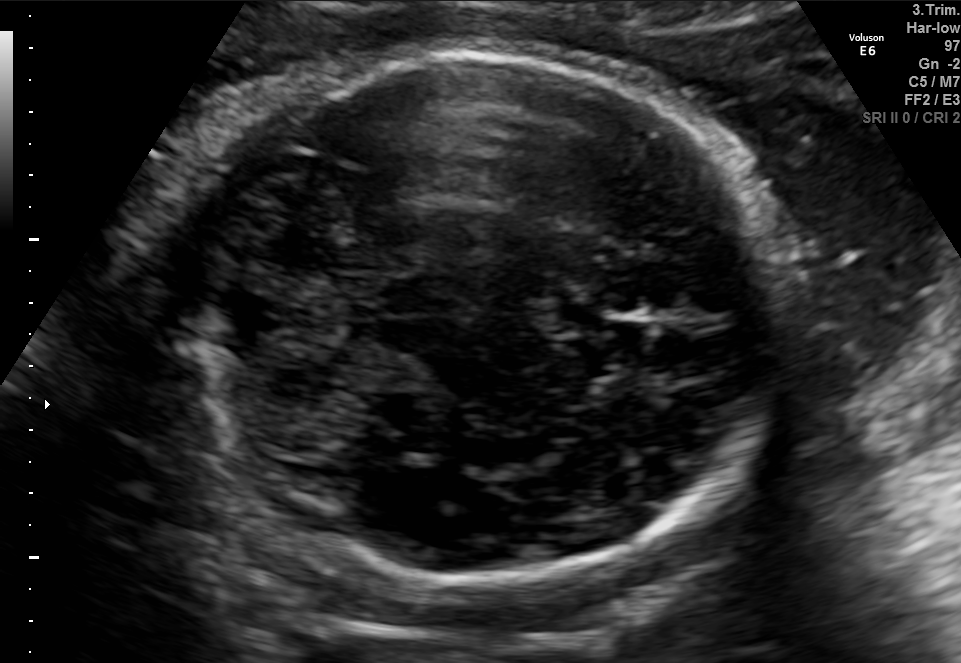
Fetal brain, trans-cerebellum plane. Locate the fetal head.

Head: [163,55,778,578]